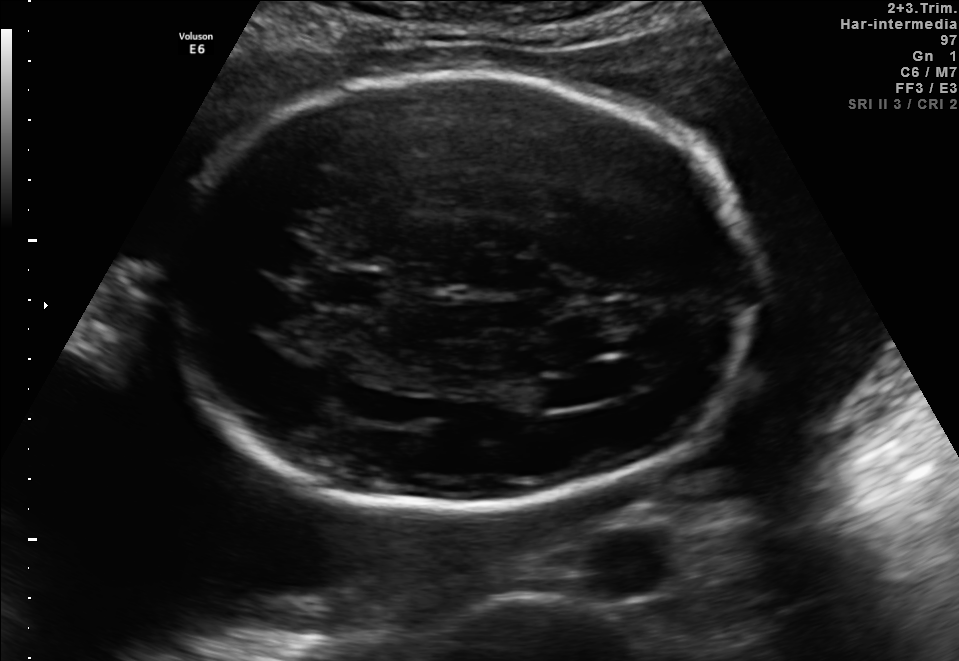
In this fetal brain, trans-ventricular plane, give the bounding box of the fetal head.

[166,68,759,513]